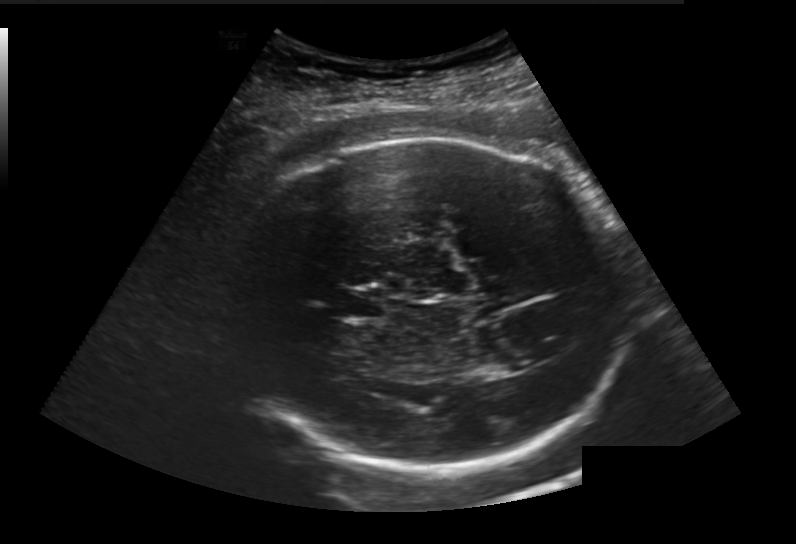
Fetal head ultrasound. Image width: 187.6 mm. Where is the cavum septum pellucidum?

CSP bounding box: [338,288,384,318]